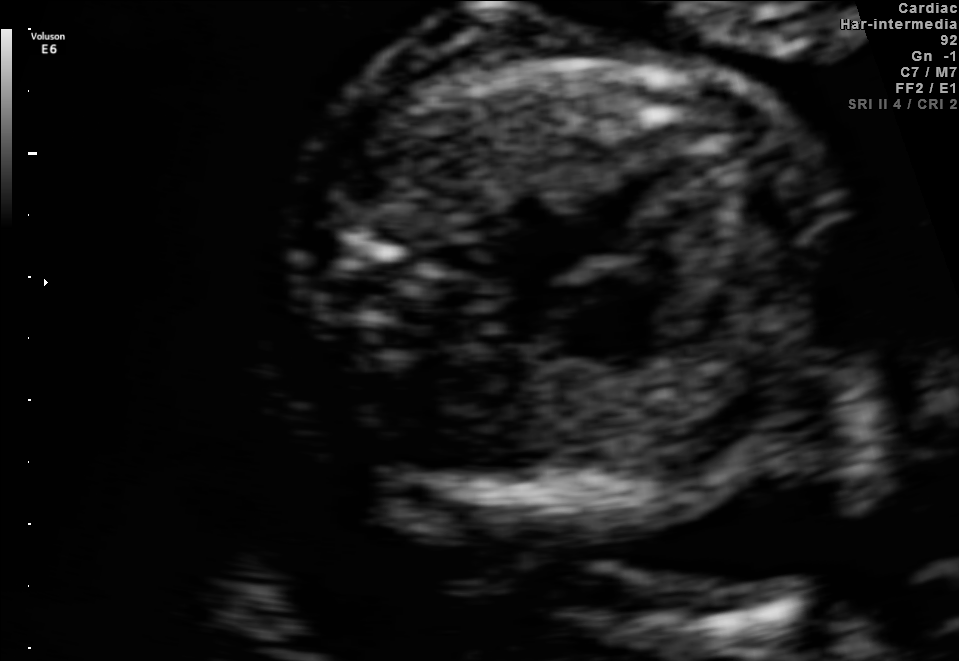
Classify this ultrasound image as one of these — fetal abdomen, fetal brain, fetal femur, fetal thorax, maternal cervix, or other. If it's fetal brain and one of the three standard brain planes (trans-thalamic, trans-cerebellum, trans-ventricular), name which.

Fetal thorax